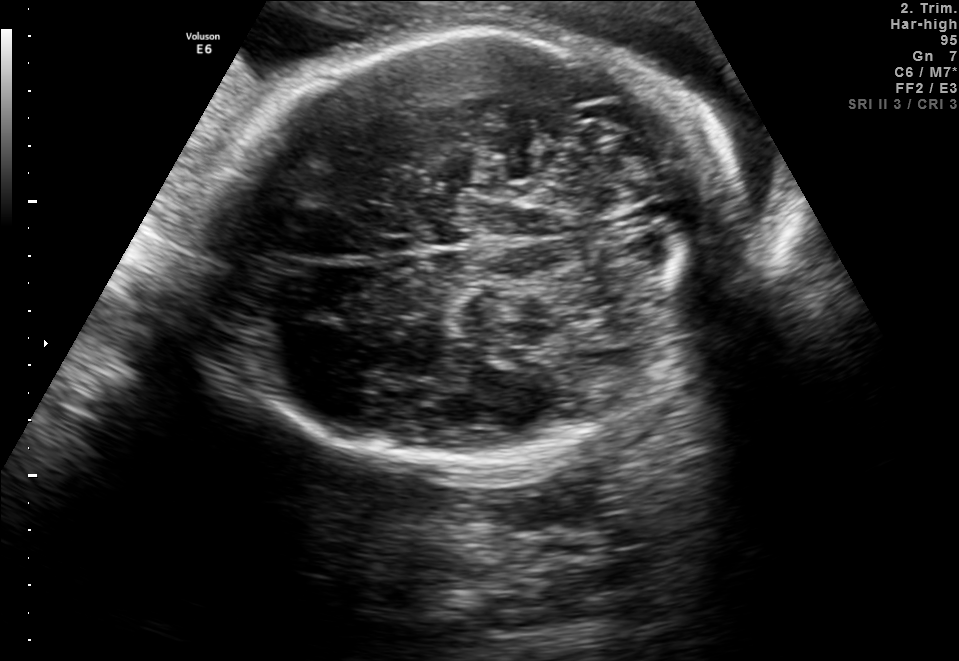
Fetal brain, trans-cerebellum plane. Give [x1,y1,x2,y2] bounding boxes for each visible structure among: fetal head, CSP, LV.

Head: [219,31,728,462]